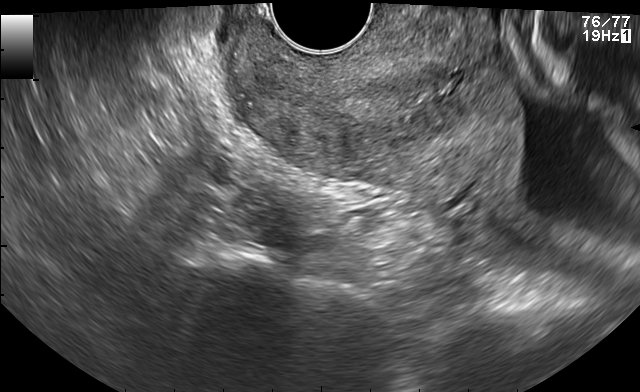
Classify this ultrasound image as one of these — fetal abdomen, fetal brain, fetal femur, fetal thorax, maternal cervix, or other. If it's fetal brain and one of the three standard brain planes (trans-thalamic, trans-cerebellum, trans-ventricular), name which.

Maternal cervix